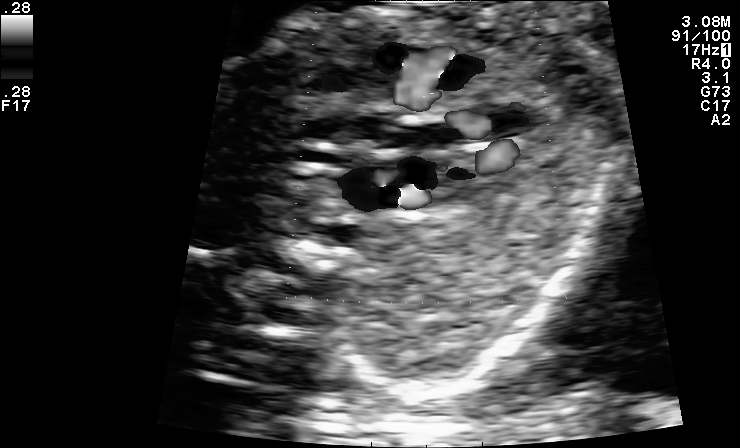
Identify the standard plane in this ultrasound image: fetal abdomen, fetal brain, fetal femur, fetal thorax, maternal cervix, or other. If it's fetal brain and one of the three standard brain planes (trans-thalamic, trans-cerebellum, trans-ventricular), name which.

Other